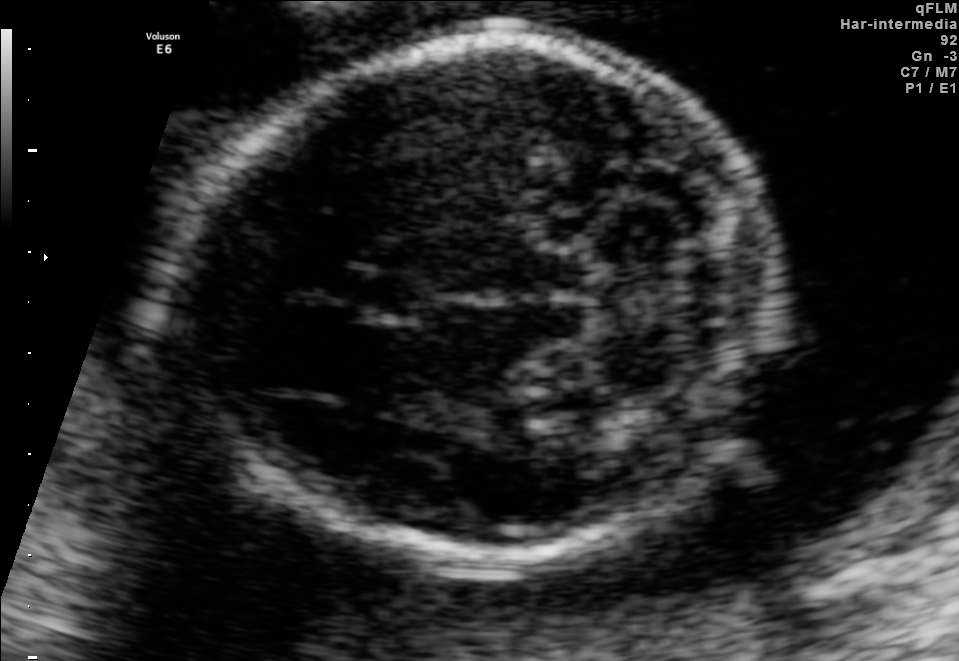
Fetal brain, trans-cerebellum plane. Give [x1,y1,x2,y2] bounding boxes for each visible structure among: fetal head, CSP, LV.

Head: [190,41,763,564]
CSP: [344,265,433,327]